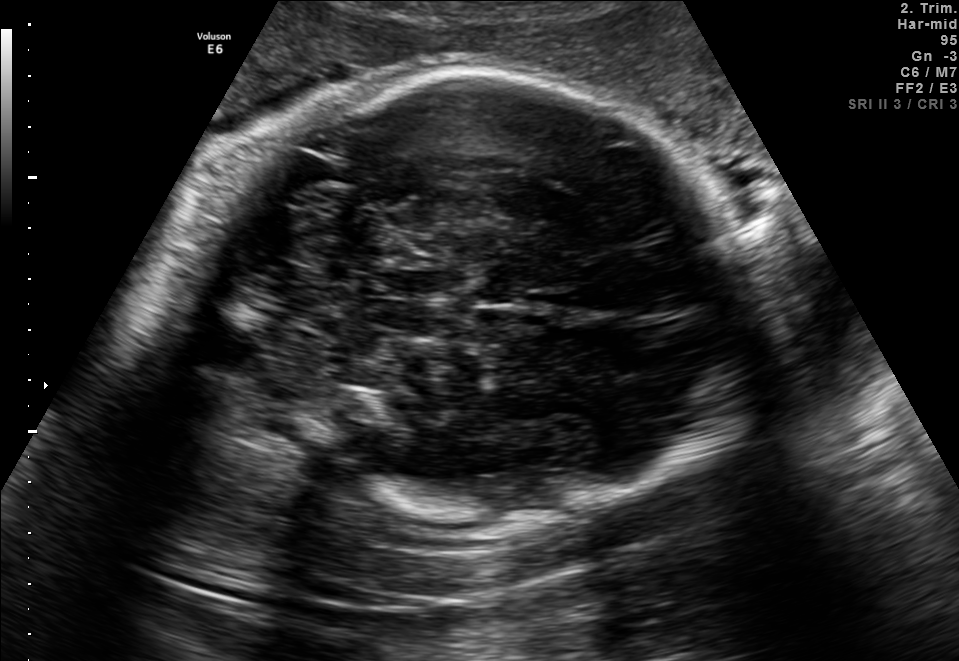
This is a 2D ultrasound frame. Does it show fetal abdomen, fetal brain, fetal femur, fetal thorax, maternal cervix, or other? If it's fetal brain and one of the three standard brain planes (trans-thalamic, trans-cerebellum, trans-ventricular), name which.

Fetal brain (trans-thalamic plane)